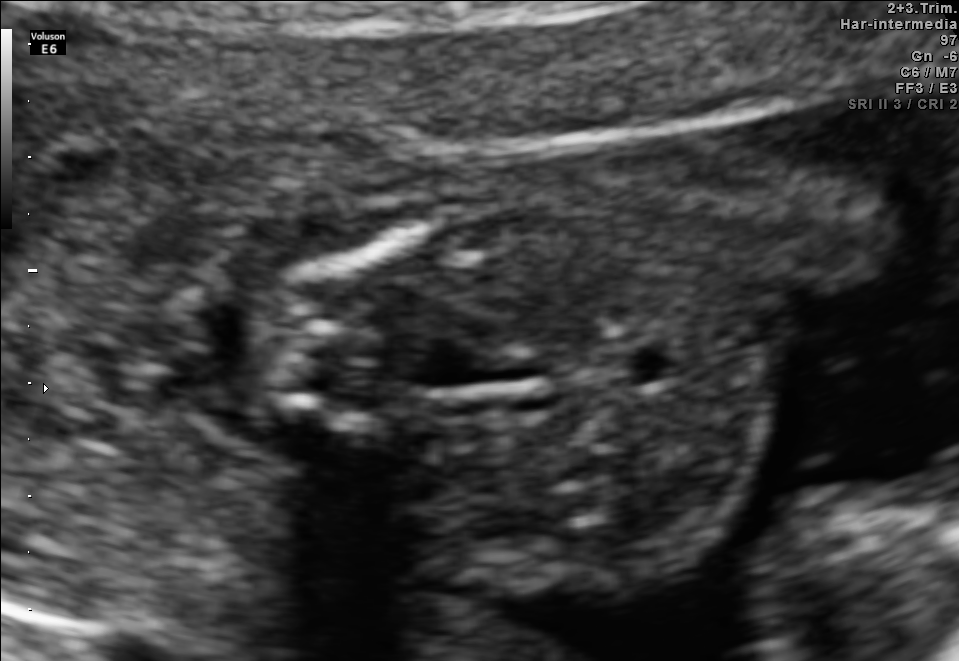
Identify the standard plane in this ultrasound image: fetal abdomen, fetal brain, fetal femur, fetal thorax, maternal cervix, or other. If it's fetal brain and one of the three standard brain planes (trans-thalamic, trans-cerebellum, trans-ventricular), name which.

Other